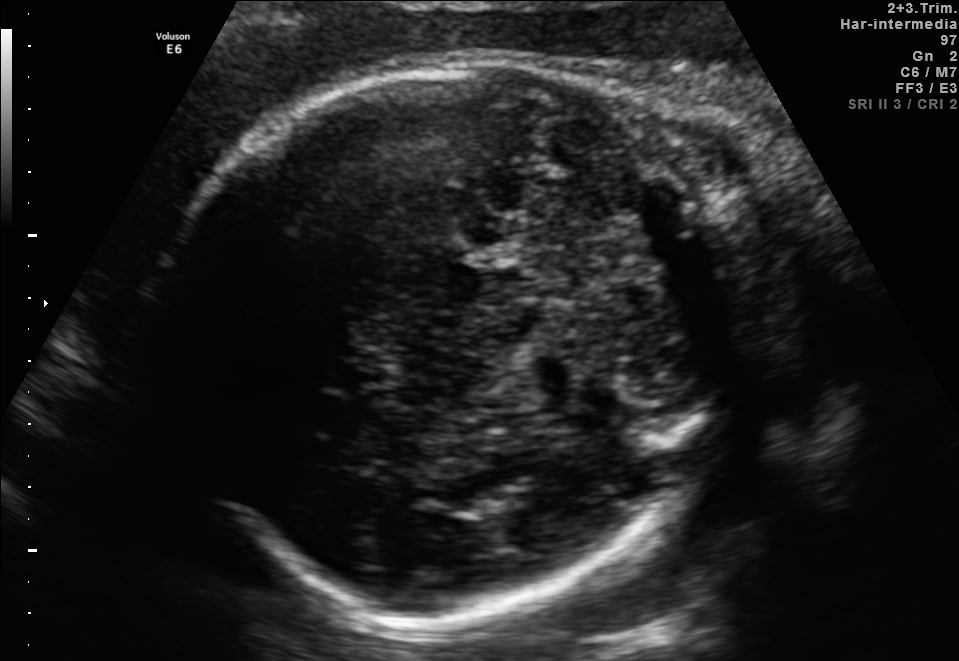
In this fetal brain, trans-thalamic plane, give bounding boxes for the head outline, cavum septum pellucidum (CSP), and lateral ventricle (LV), where visible.

Head: [162,61,771,618]